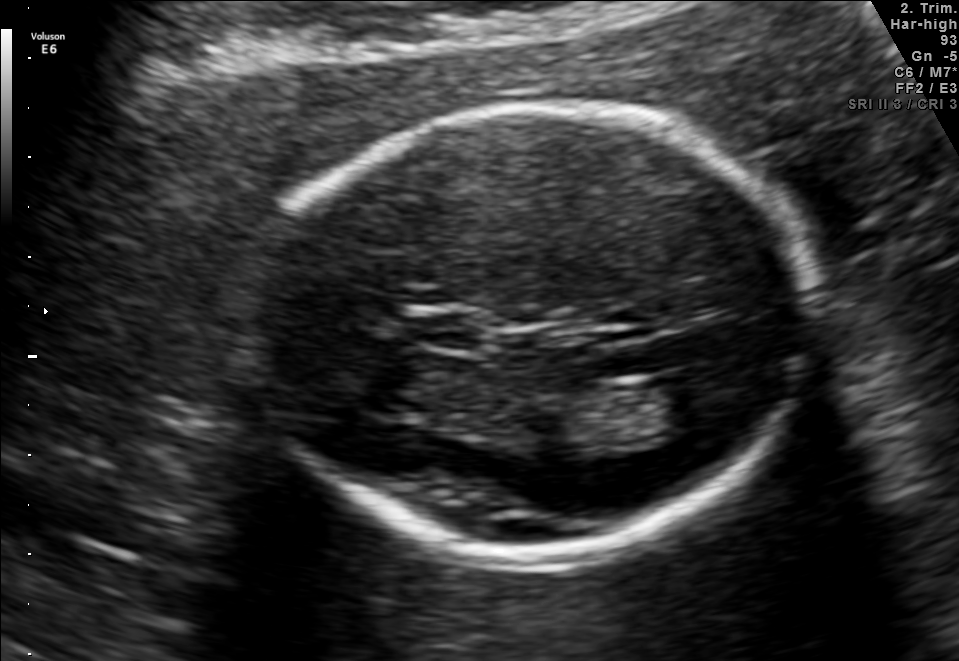
Fetal brain, trans-thalamic plane. Where is the lateral ventricle?

Lateral ventricle bounding box: [604,370,714,444]